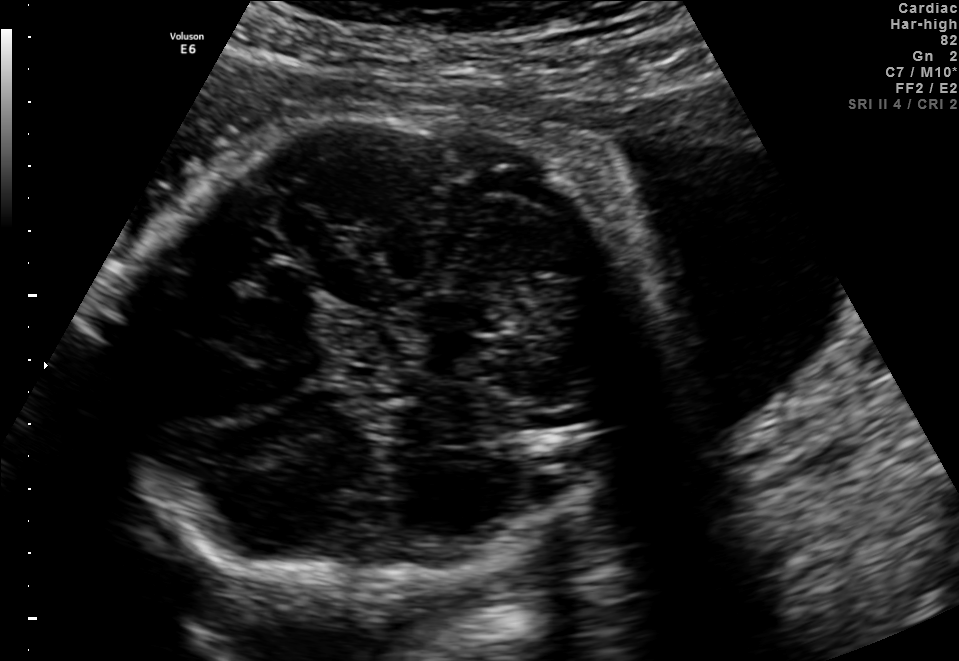
In this fetal brain, trans-thalamic plane, give the bounding box of the fetal head.

[116,99,637,608]